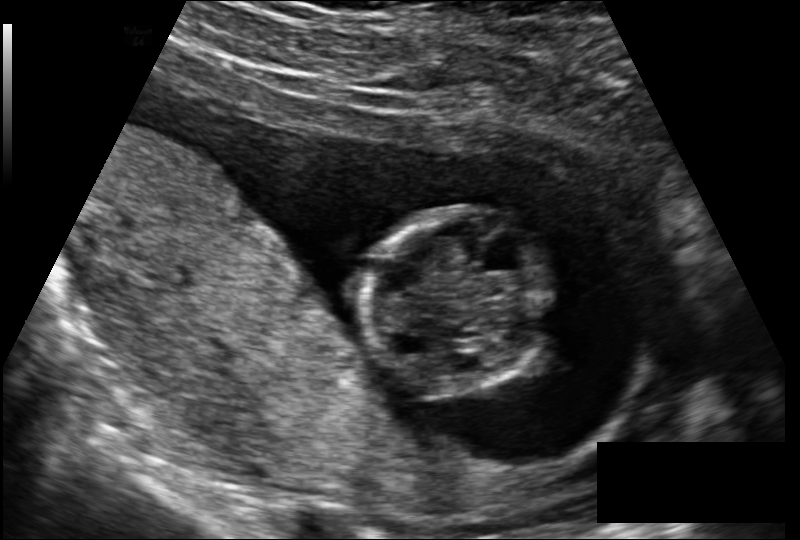
What is the fetal head circumference? Image width is 105.1 mm.

82.3 mm